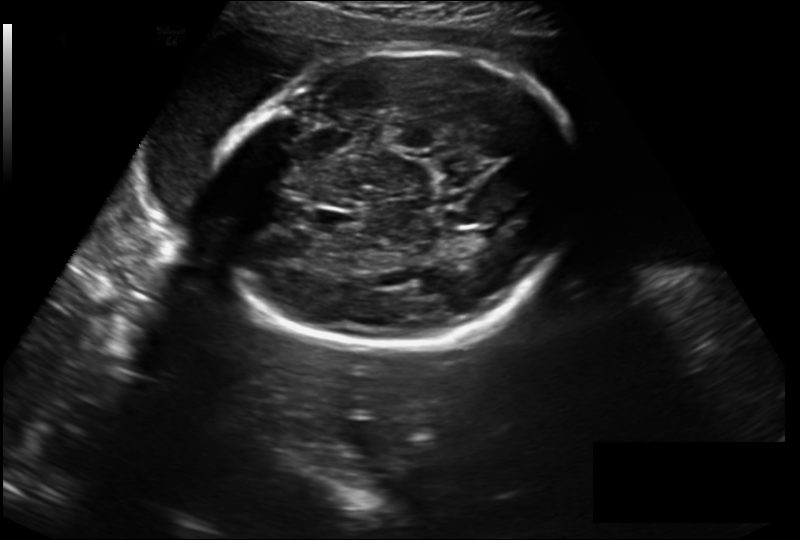
Estimate the fetal head circumference from this 2D ultrasound.

Head circumference: 251.8 mm (image width 184.1 mm).